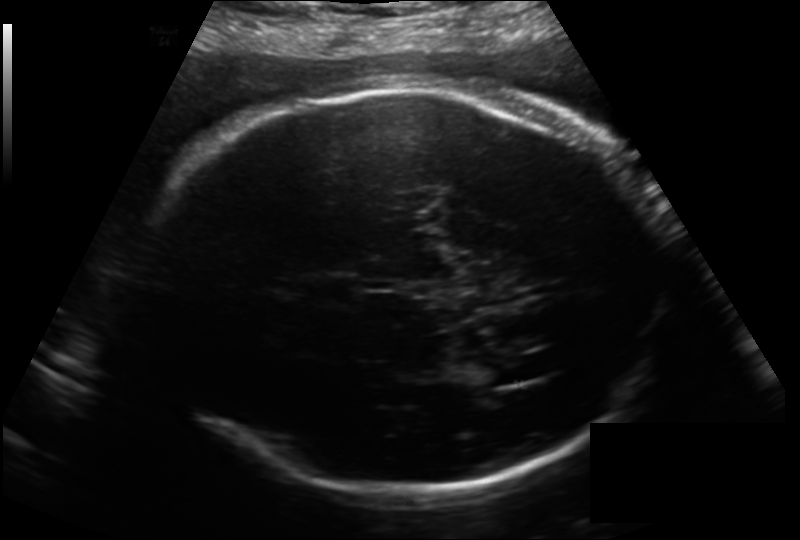
In this fetal head ultrasound, give the bounding box of the cavum septum pellucidum. Image width: 171.3 mm.

[297,274,358,304]